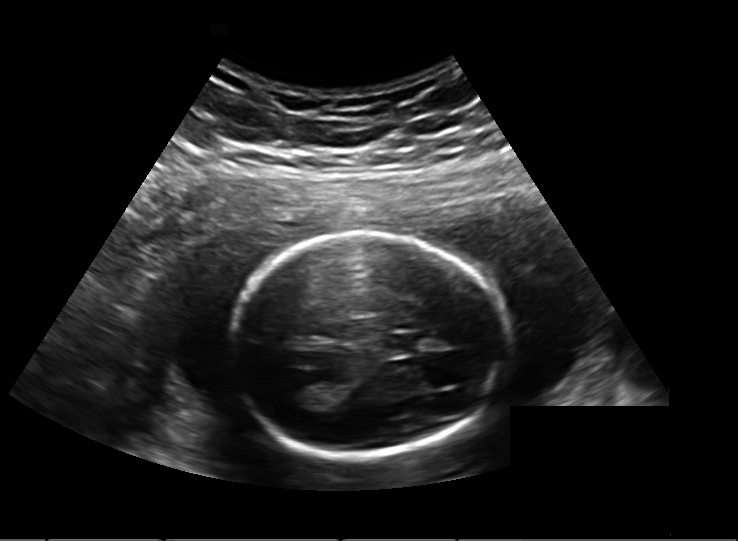
In this fetal head ultrasound, give the bounding box of the fetal head. Image width: 149.5 mm.

[232,232,503,456]